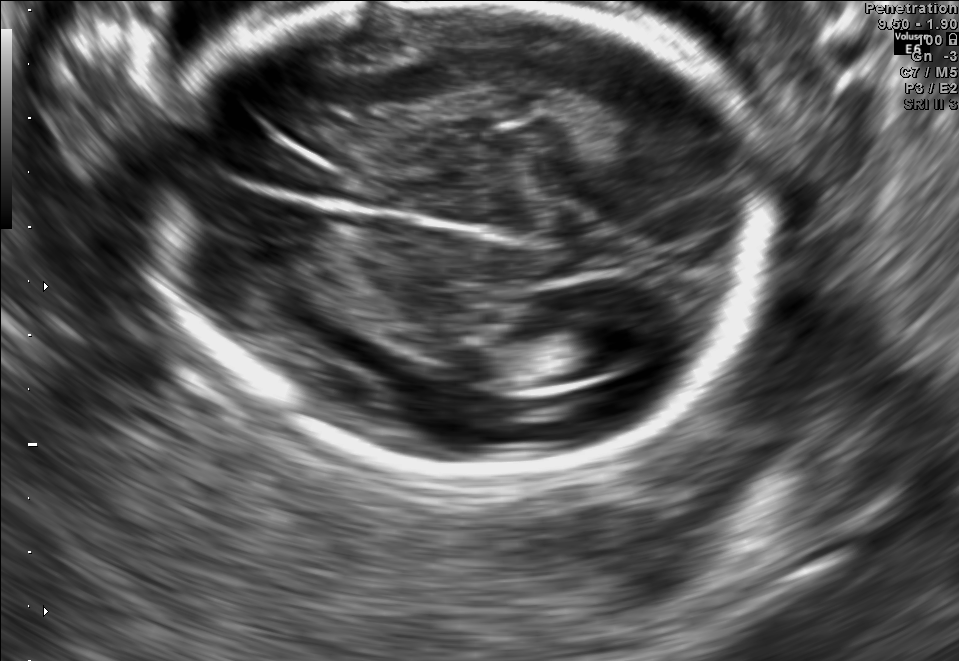
Fetal brain, trans-ventricular plane. Locate the lateral ventricle.

Lateral ventricle: [554,306,652,382]